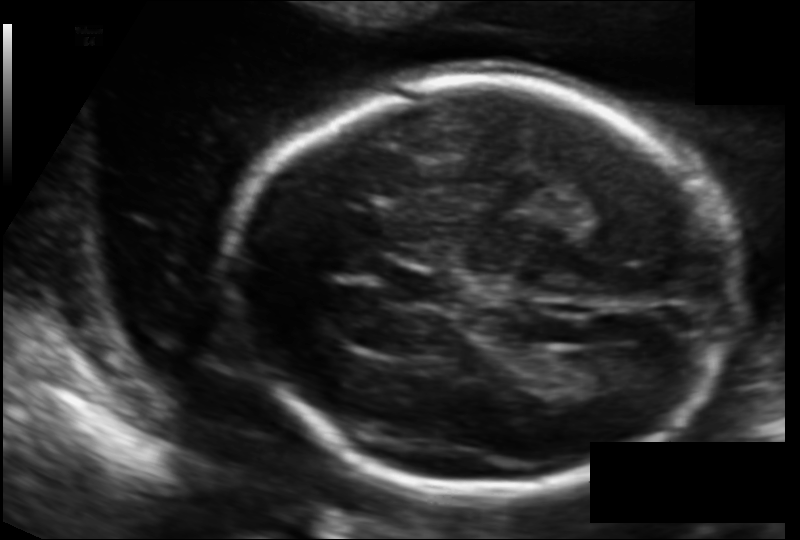
Estimate the fetal head circumference from this 2D ultrasound. Image width: 100.4 mm.

Head circumference: 185.7 mm.